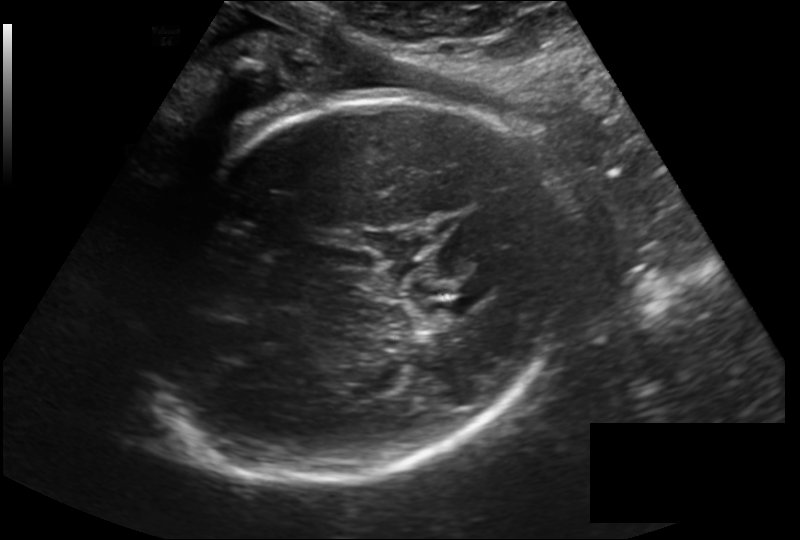
Fetal head ultrasound. Image width: 175.4 mm. Locate the fetal head and, if visible, the cavum septum pellucidum (CSP) and lateral ventricle (LV). Give bounding boxes as [x1,y1,x2,y2].

Head: [124,96,574,484]